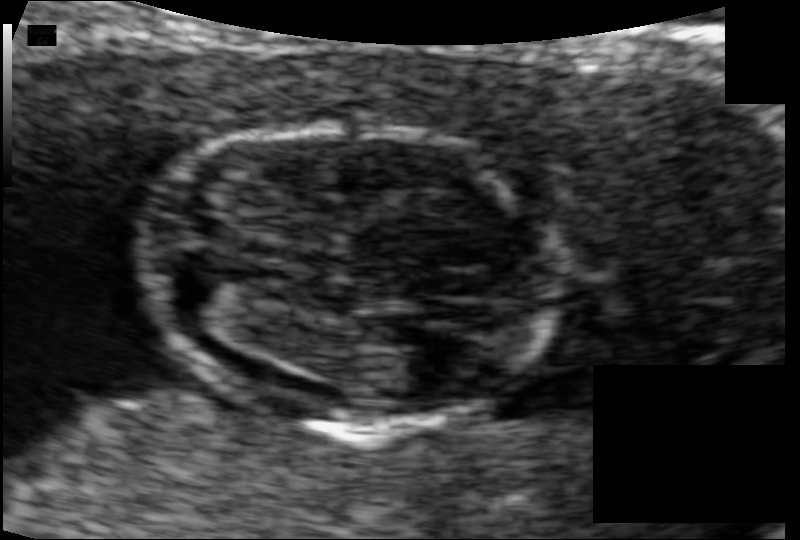
What is the fetal head circumference? Image width is 52.6 mm.

77.7 mm